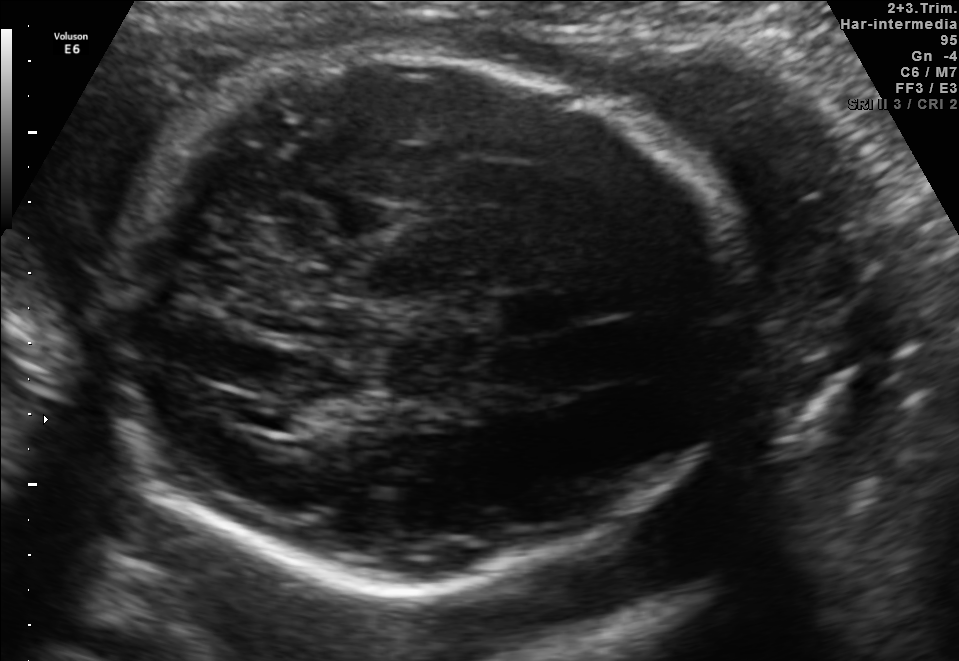
In this fetal brain, trans-thalamic plane, give the bounding box of the lateral ventricle.

[229,389,313,437]